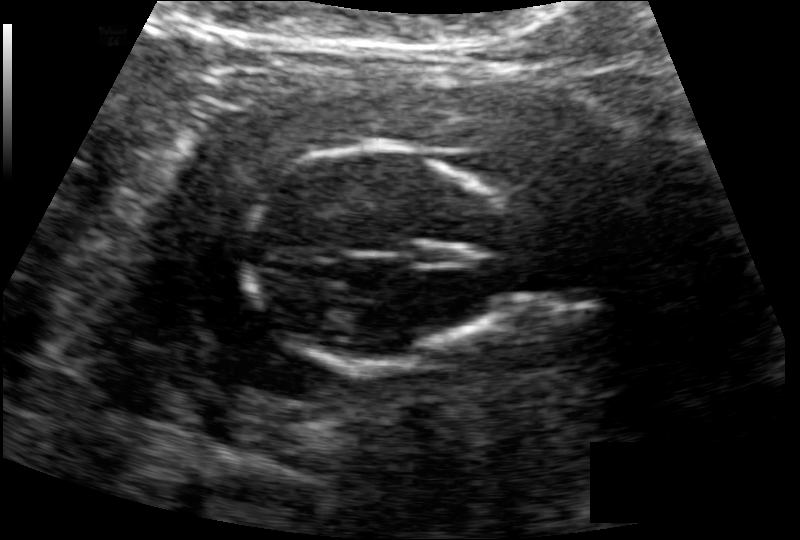
In this fetal head ultrasound, give the bounding box of the fetal head. Image width: 100.6 mm.

[246,145,507,365]